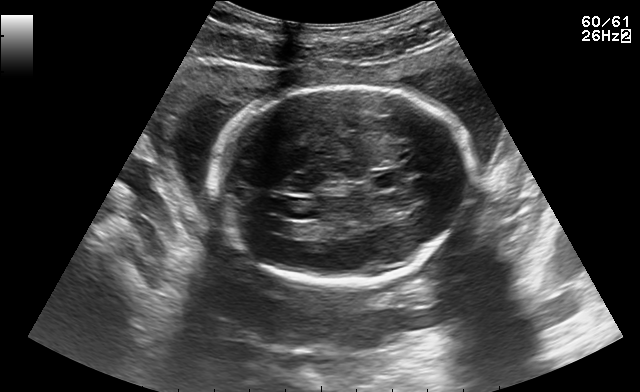
Which standard ultrasound plane is shown: fetal abdomen, fetal brain, fetal femur, fetal thorax, maternal cervix, or other? If it's fetal brain and one of the three standard brain planes (trans-thalamic, trans-cerebellum, trans-ventricular), name which.

Fetal brain (trans-ventricular plane)